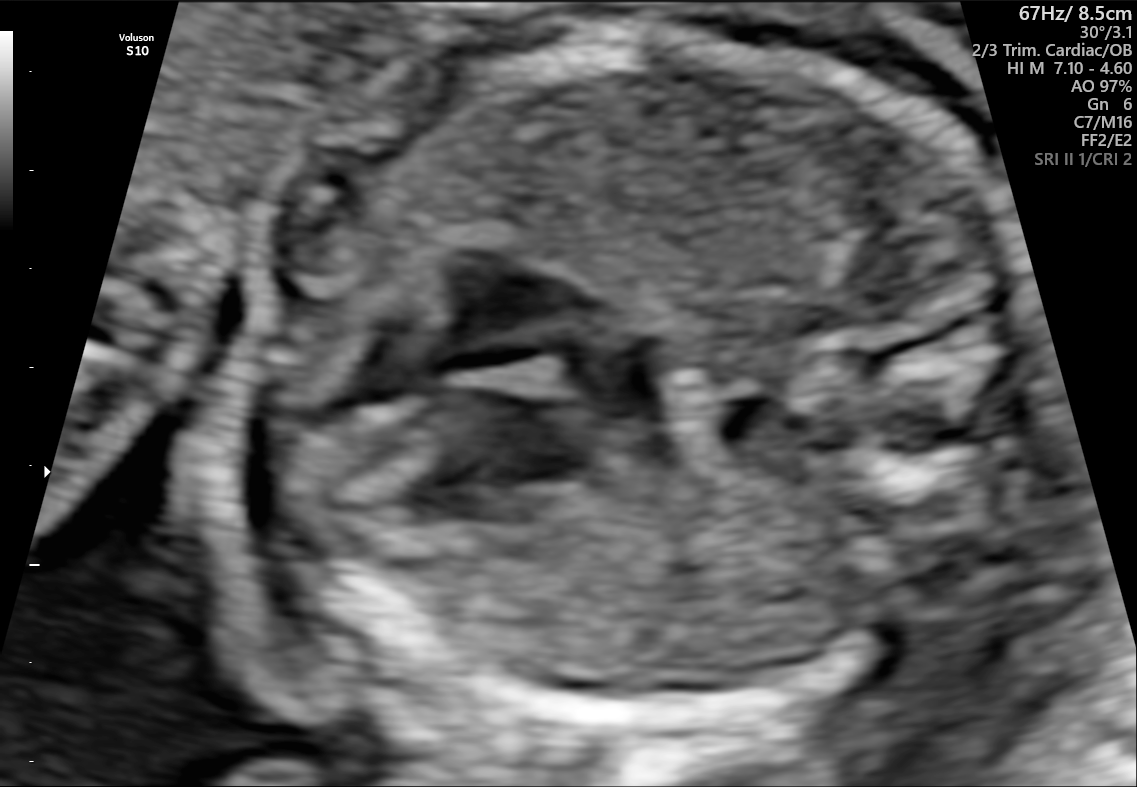
This is a 2D ultrasound frame. Does it show fetal abdomen, fetal brain, fetal femur, fetal thorax, maternal cervix, or other? If it's fetal brain and one of the three standard brain planes (trans-thalamic, trans-cerebellum, trans-ventricular), name which.

Fetal thorax